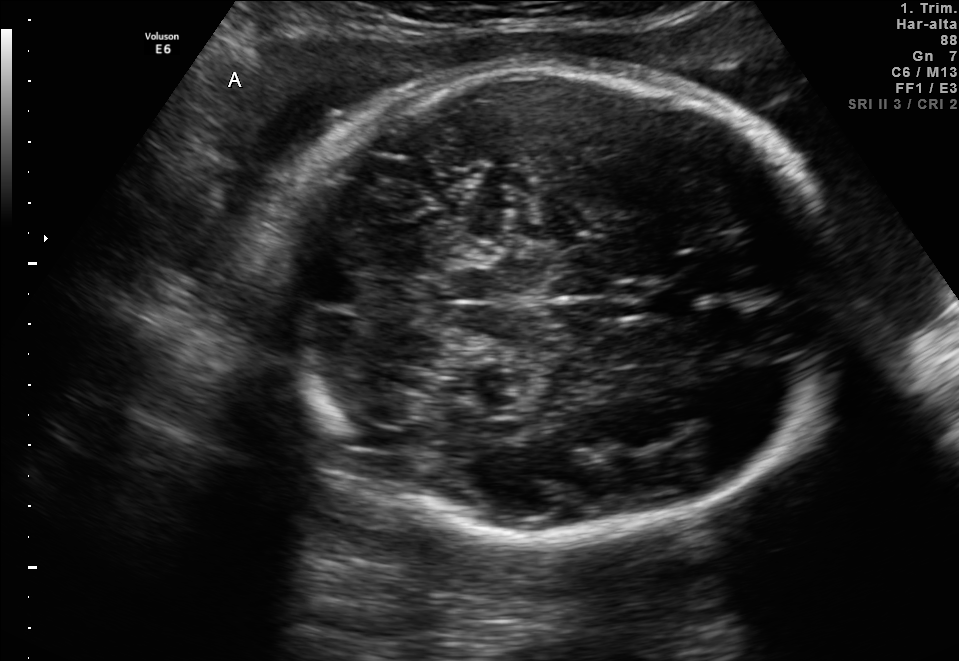
In this fetal brain, trans-cerebellum plane, give the bounding box of the fetal head.

[260,66,849,537]